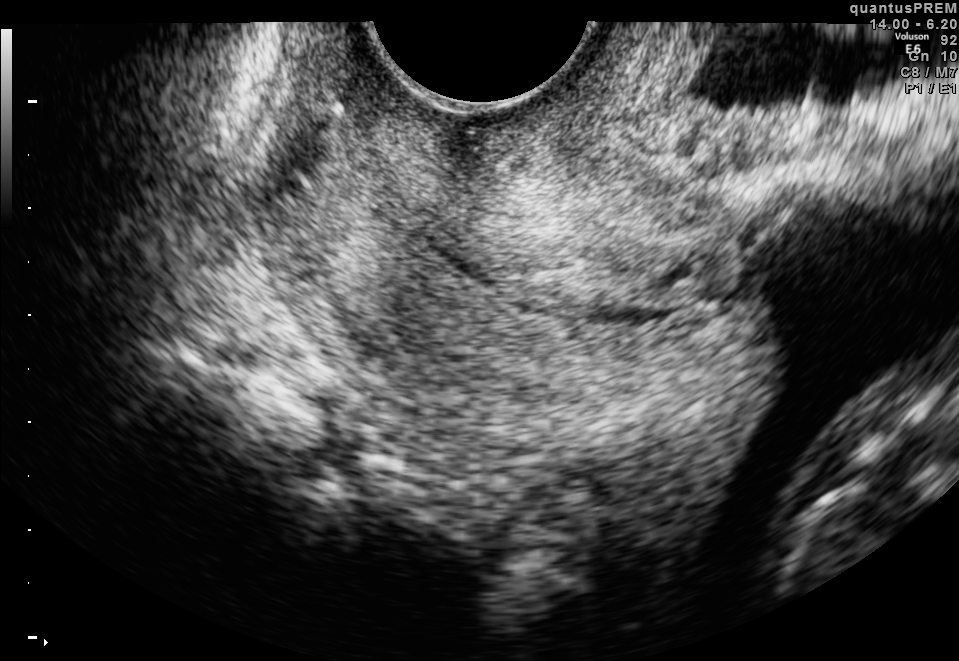
Which standard ultrasound plane is shown: fetal abdomen, fetal brain, fetal femur, fetal thorax, maternal cervix, or other? If it's fetal brain and one of the three standard brain planes (trans-thalamic, trans-cerebellum, trans-ventricular), name which.

Maternal cervix